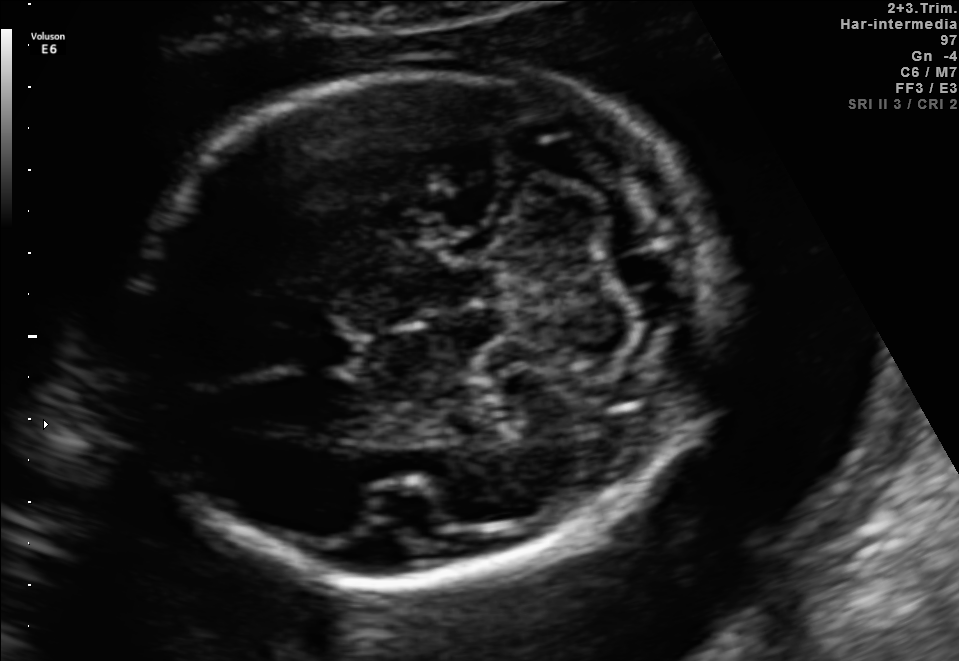
Identify the standard plane in this ultrasound image: fetal abdomen, fetal brain, fetal femur, fetal thorax, maternal cervix, or other. If it's fetal brain and one of the three standard brain planes (trans-thalamic, trans-cerebellum, trans-ventricular), name which.

Fetal brain (trans-cerebellum plane)